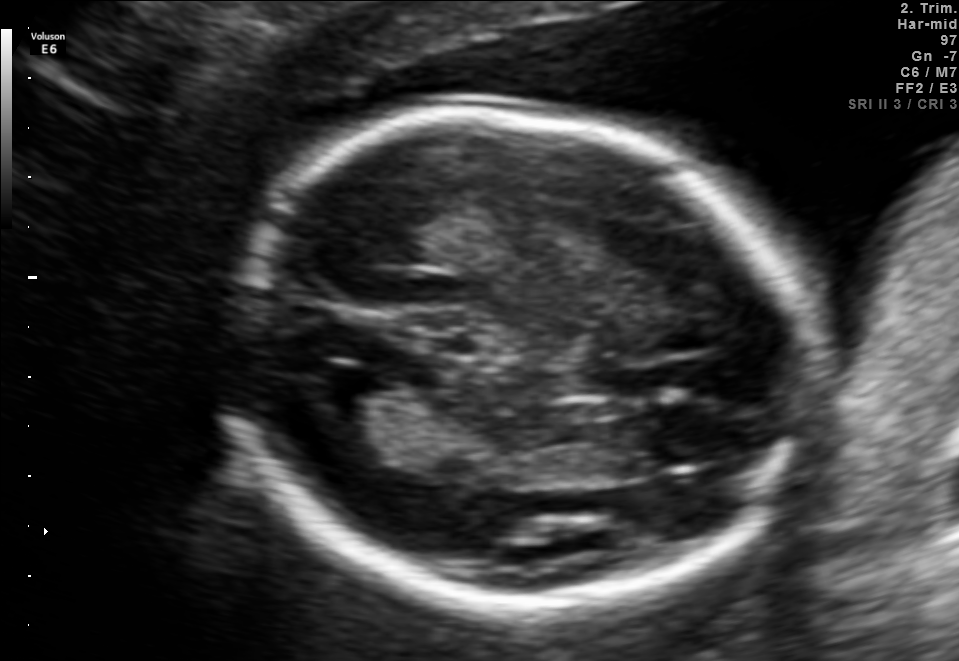
In this fetal brain, trans-thalamic plane, give the bounding box of the lateral ventricle.

[294,346,395,434]